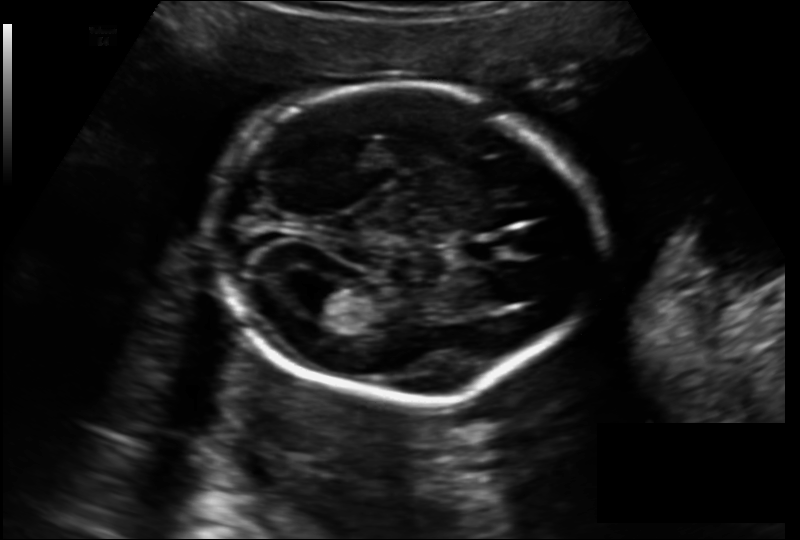
In this fetal head ultrasound, give the bounding box of the lateral ventricle. Image width: 125.9 mm.

[280,264,355,329]